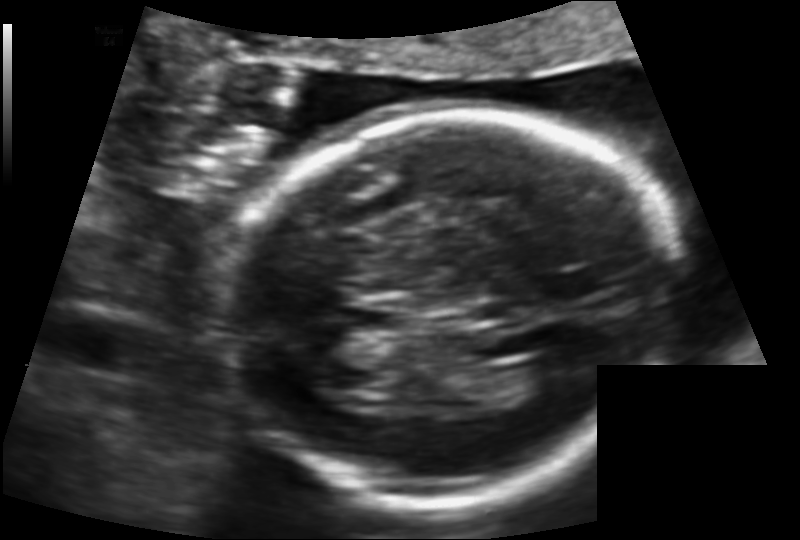
From this fetal ultrasound, estimate the head circumference (image width 97.9 mm).

Head circumference: 169.4 mm.